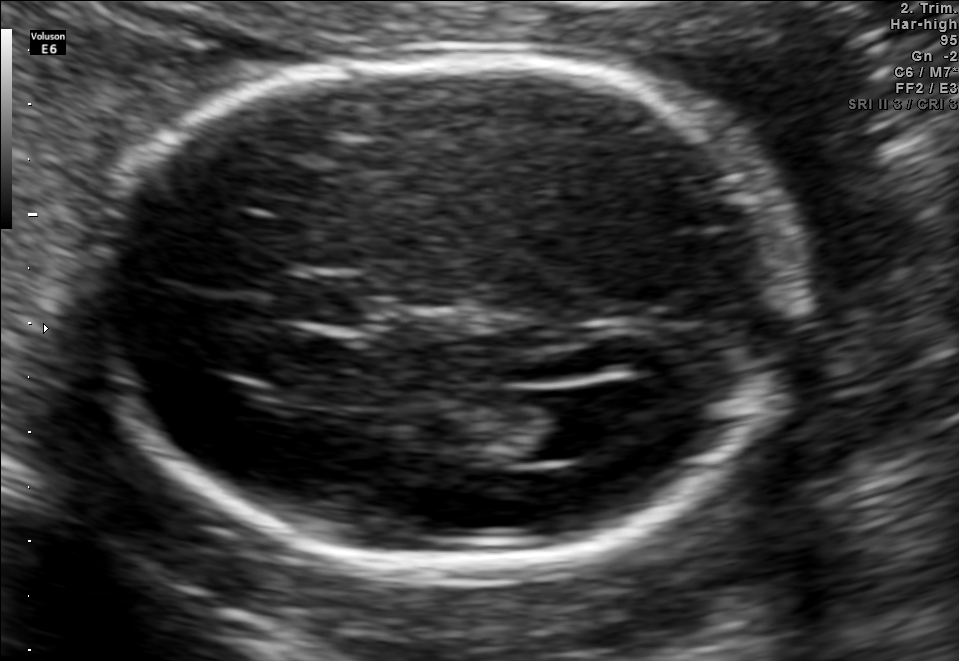
Fetal brain, trans-ventricular plane. Give [x1,y1,x2,y2] bounding boxes for each visible structure among: fetal head, CSP, LV.

Head: [78,45,819,578]
CSP: [288,275,364,325]
Lateral ventricle: [518,386,629,462]